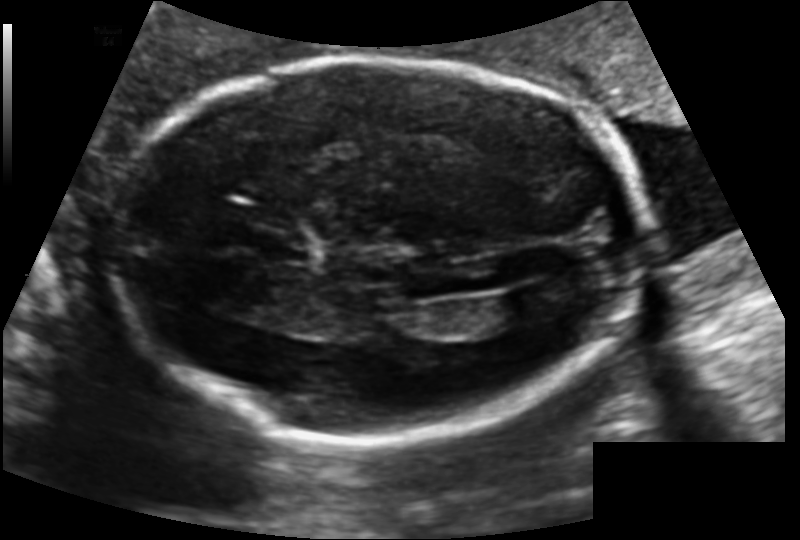
In this fetal head ultrasound, give the bounding box of the cavum septum pellucidum. Image width: 105.0 mm.

[248,226,311,266]